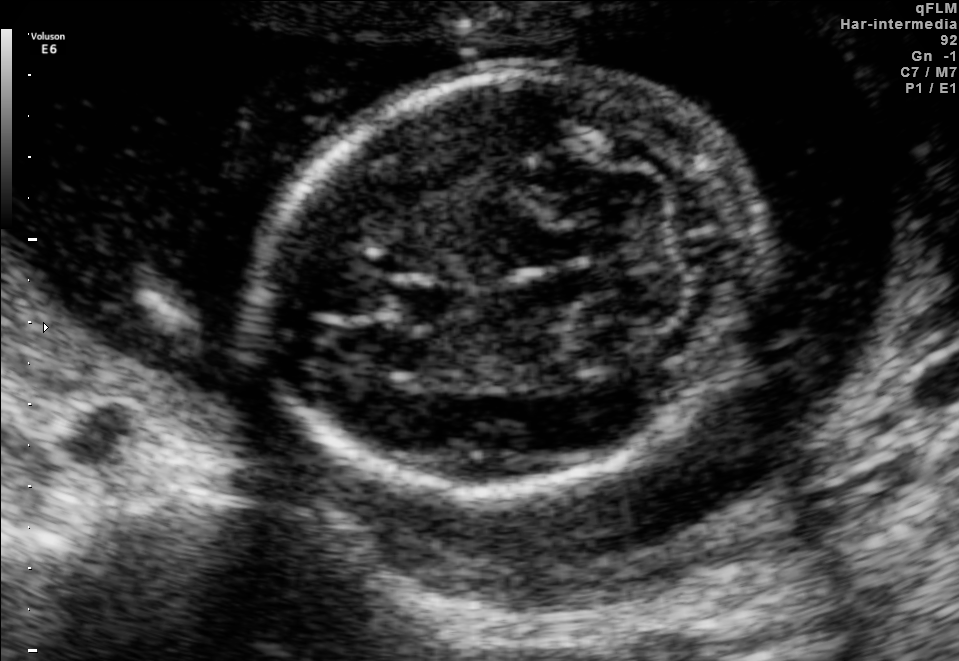
In this fetal brain, trans-cerebellum plane, give the bounding box of the cavum septum pellucidum.

[395,279,469,325]